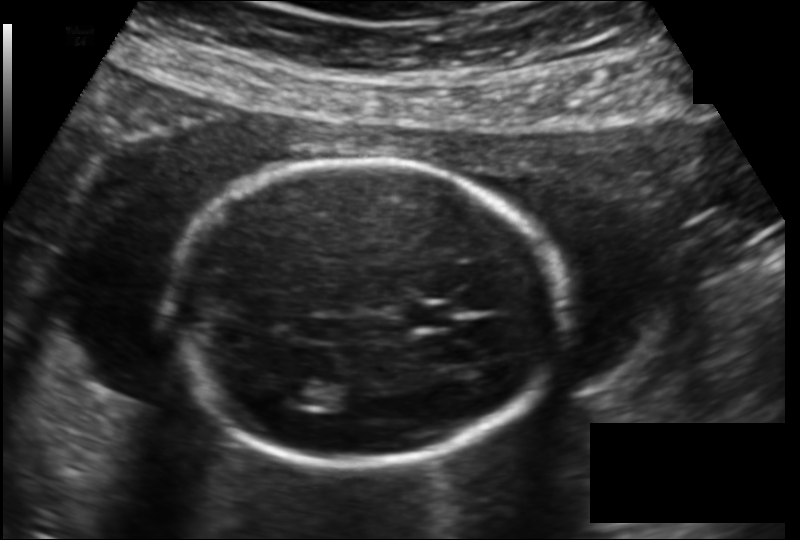
Fetal head ultrasound. Image width: 119.1 mm. Where is the fetal head?

Head bounding box: [173,162,561,462]